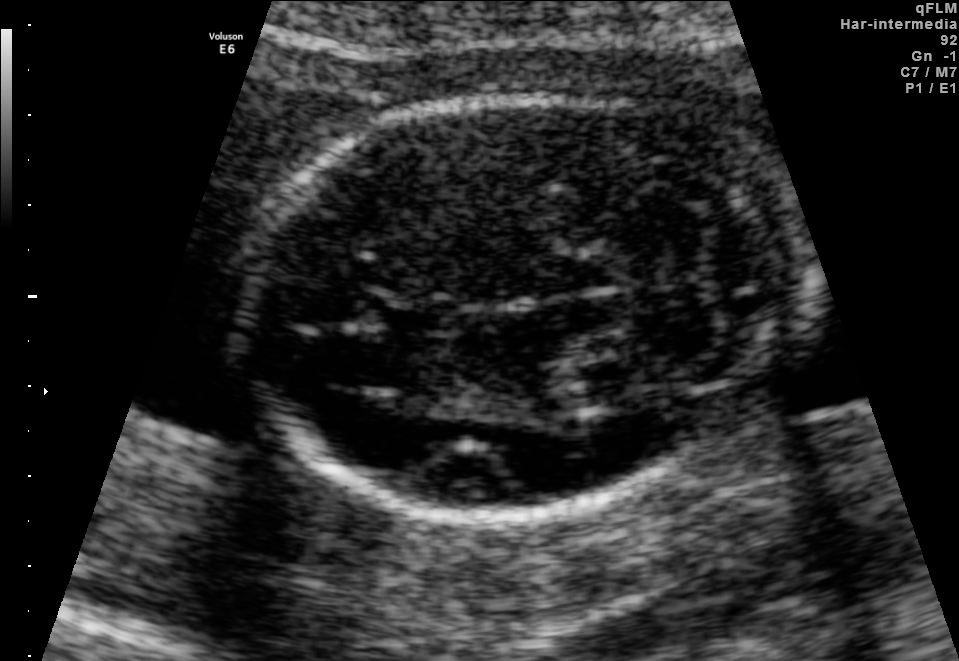
Fetal brain, trans-cerebellum plane. Give [x1,y1,x2,y2] bounding boxes for each visible structure among: fetal head, CSP, LV.

Head: [249,95,810,516]
CSP: [365,295,448,337]